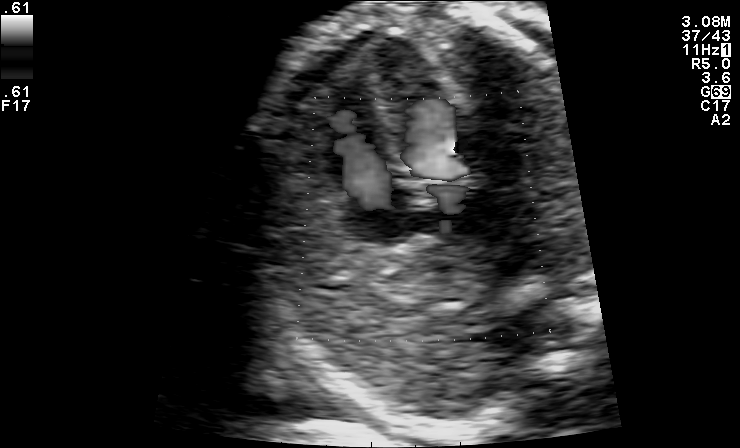
Identify the standard plane in this ultrasound image: fetal abdomen, fetal brain, fetal femur, fetal thorax, maternal cervix, or other. If it's fetal brain and one of the three standard brain planes (trans-thalamic, trans-cerebellum, trans-ventricular), name which.

Other